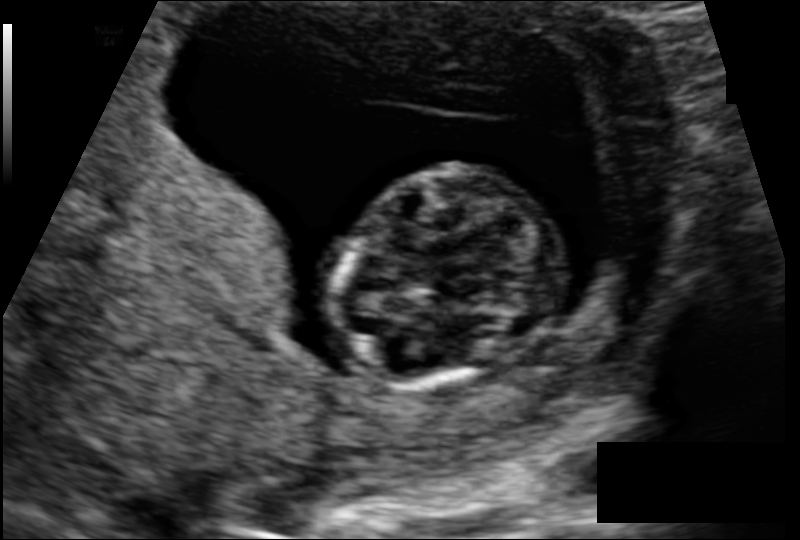
Fetal head ultrasound. Image width: 86.1 mm. Where is the fetal head?

Head bounding box: [337,162,543,391]